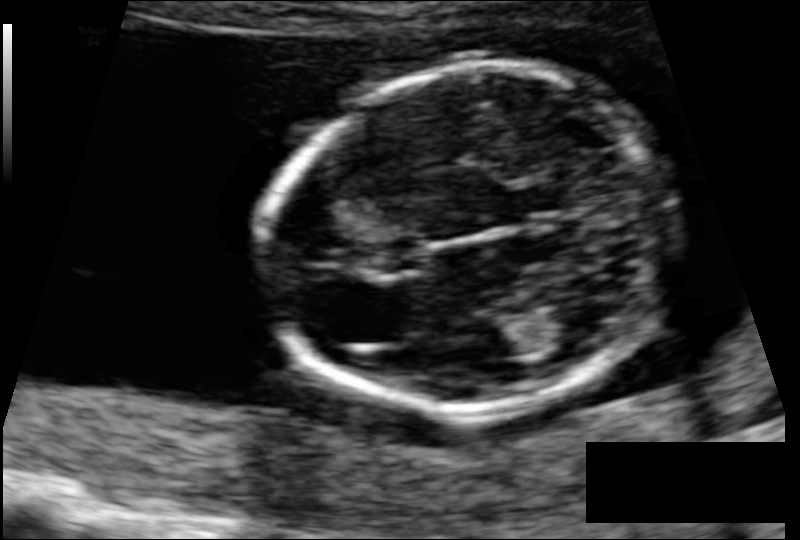
Fetal head ultrasound. Image width: 70.5 mm. Where is the lateral ventricle?

Lateral ventricle bounding box: [537,300,608,351]